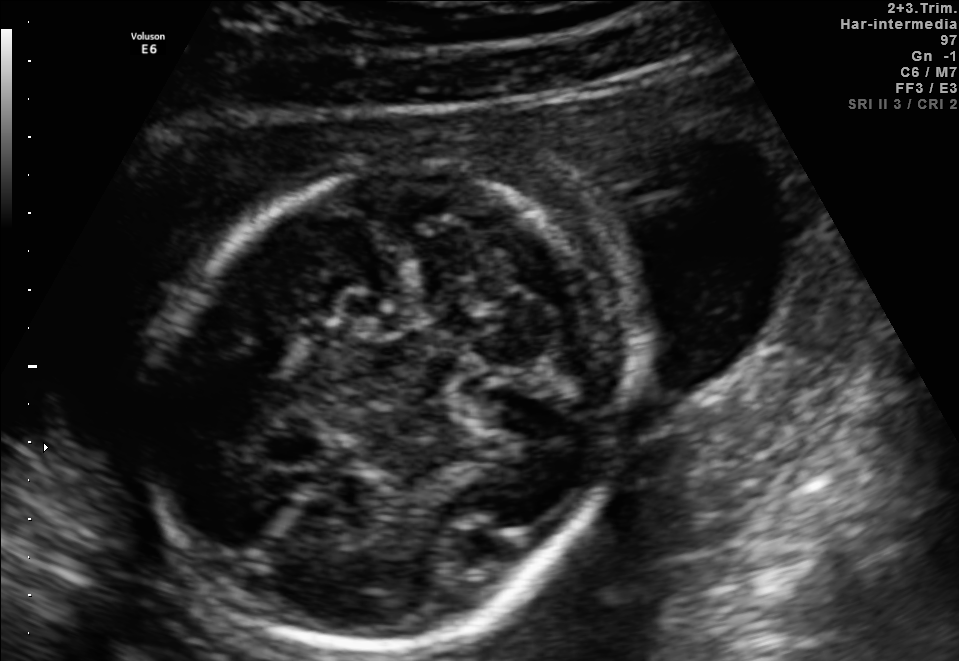
Fetal brain, trans-cerebellum plane. Locate the fetal head.

Head: [153,162,616,647]